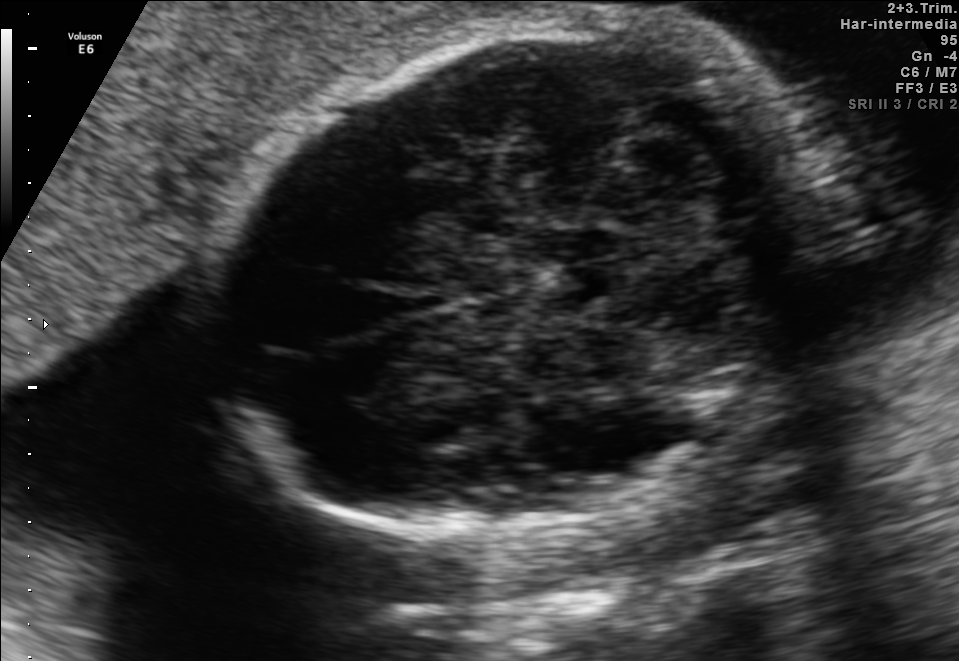
Fetal brain, trans-cerebellum plane. Locate the fetal head.

Head: [206,23,817,538]